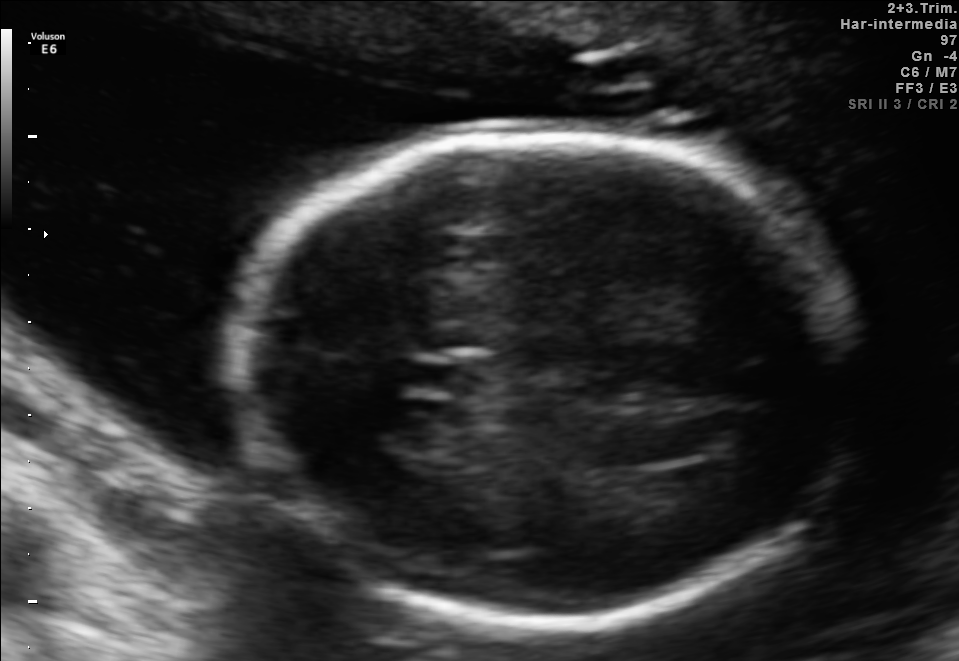
Fetal brain, trans-thalamic plane. Where is the cavum septum pellucidum?

CSP bounding box: [401,362,468,392]